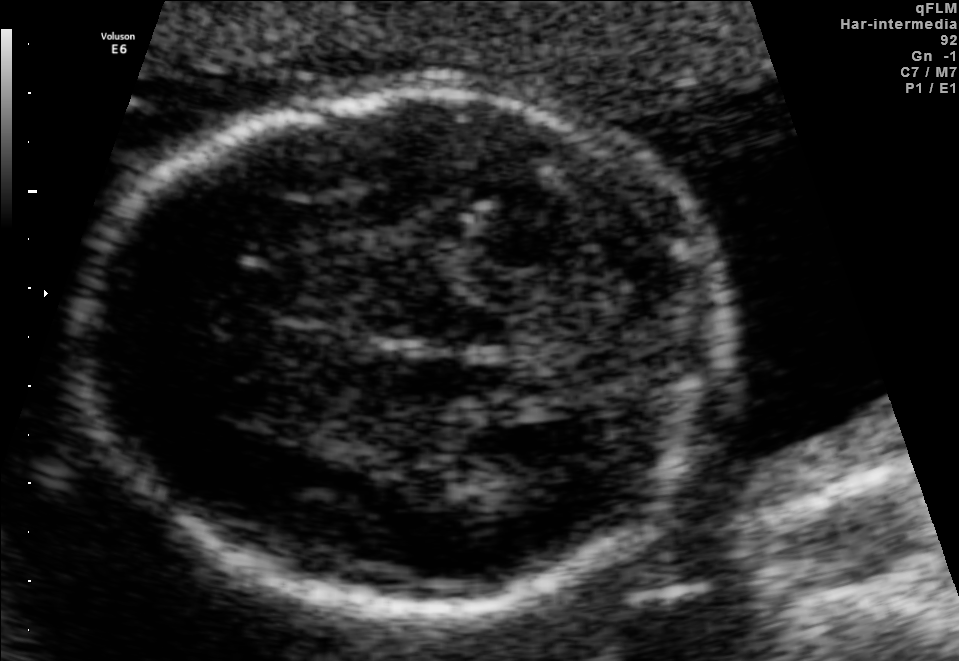
Fetal brain, trans-thalamic plane. Give [x1,y1,x2,y2] bounding boxes for each visible structure among: fetal head, CSP, LV.

Head: [77,91,740,604]